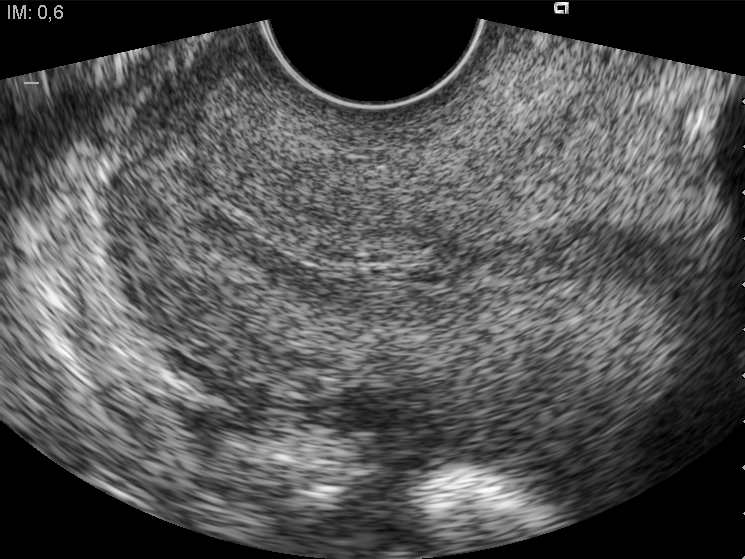
This is a 2D ultrasound frame. Does it show fetal abdomen, fetal brain, fetal femur, fetal thorax, maternal cervix, or other? If it's fetal brain and one of the three standard brain planes (trans-thalamic, trans-cerebellum, trans-ventricular), name which.

Maternal cervix